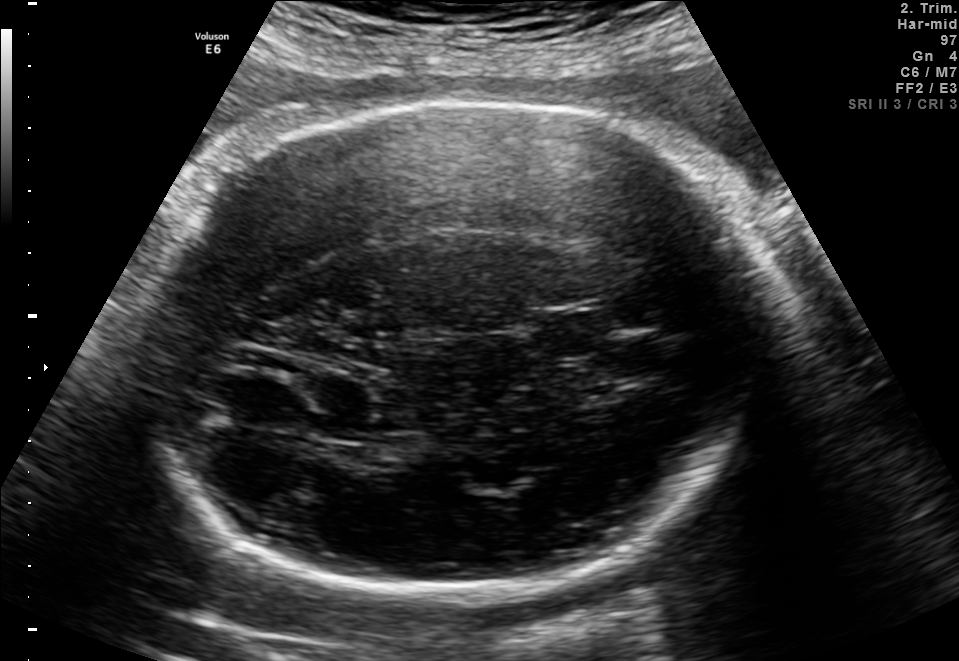
Fetal brain, trans-thalamic plane. Locate the fetal head.

Head: [136,99,769,606]